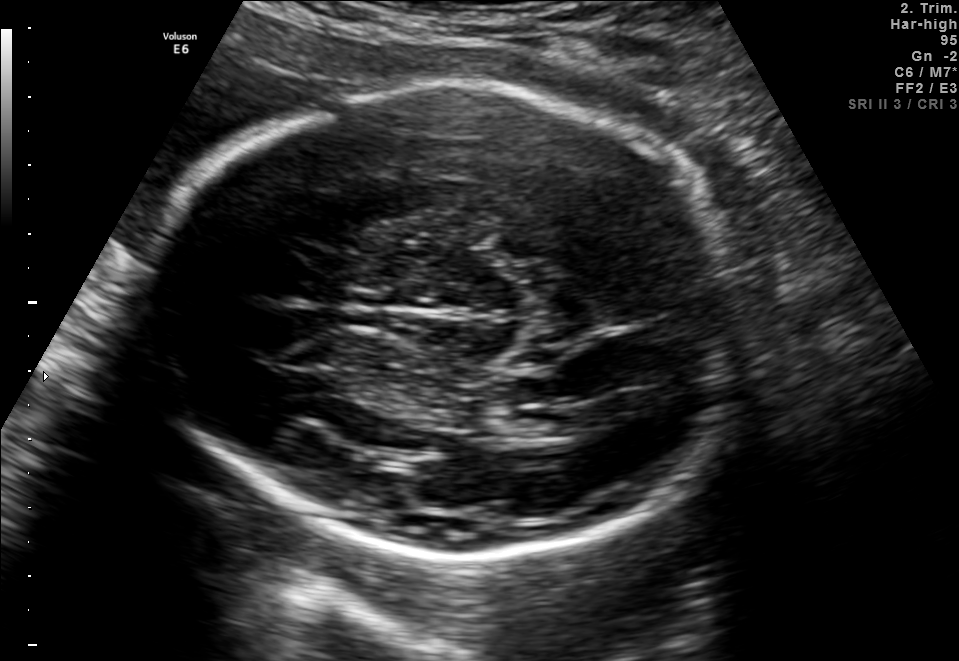
Fetal brain, trans-thalamic plane. Where is the lateral ventricle?

Lateral ventricle bounding box: [509,404,587,442]